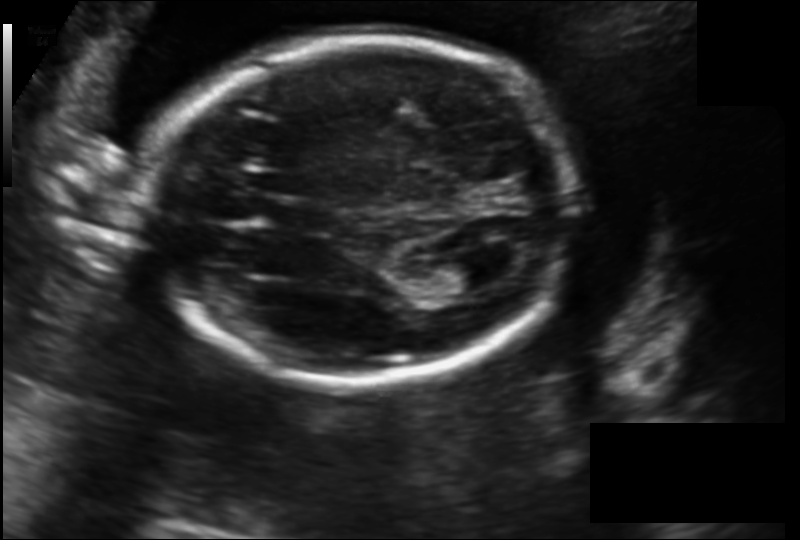
Measure the fetal head circumference shown in this ultrasound image. Image width: 121.4 mm.

Head circumference: 189.9 mm.